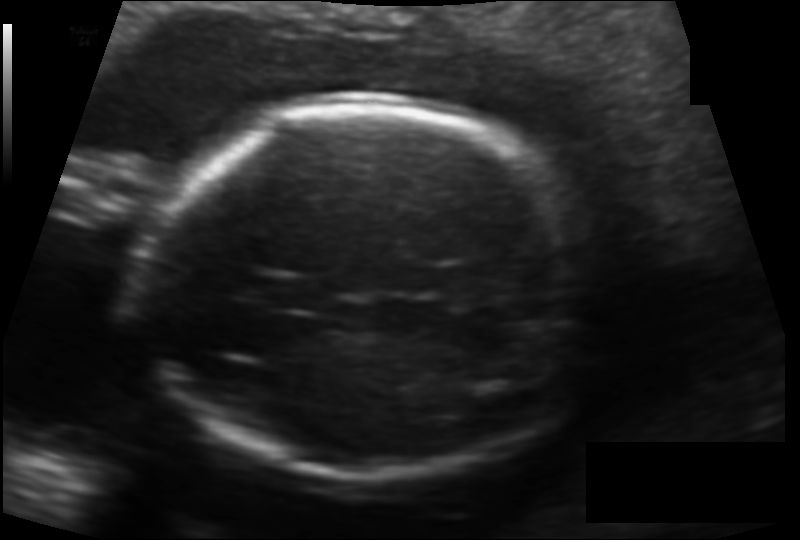
Estimate the fetal head circumference from this 2D ultrasound. Image width: 105.8 mm.

Head circumference: 174.8 mm.